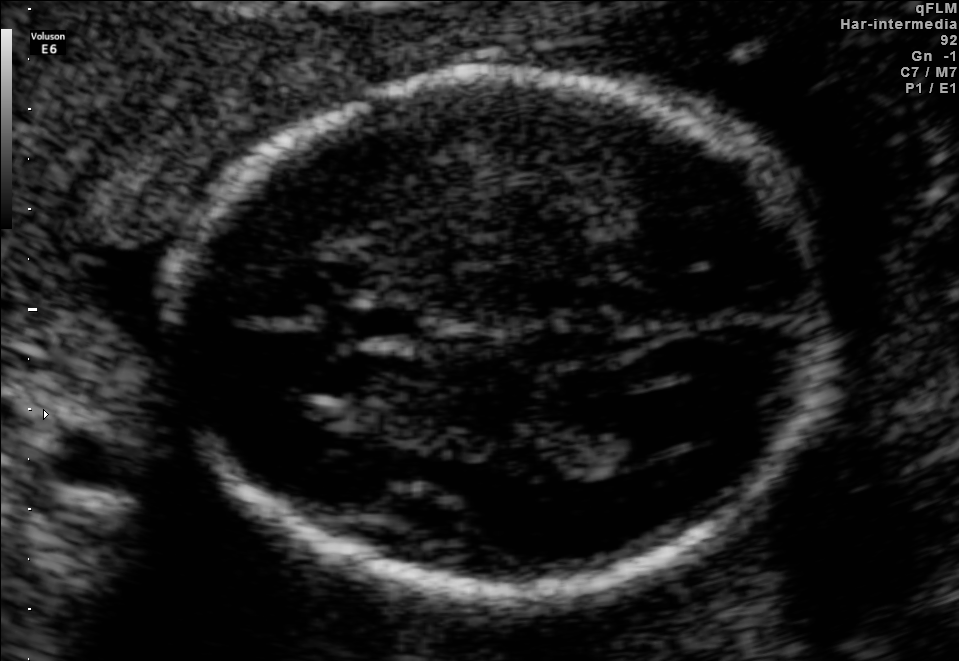
In this fetal brain, trans-ventricular plane, give the bounding box of the fetal head.

[153,63,852,604]